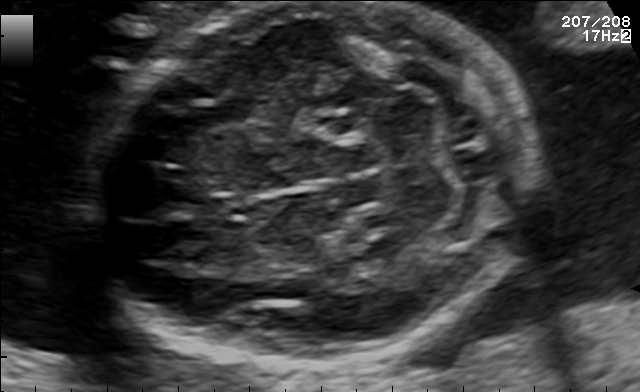
Fetal brain, trans-cerebellum plane. Locate the fetal head.

Head: [94,2,523,364]